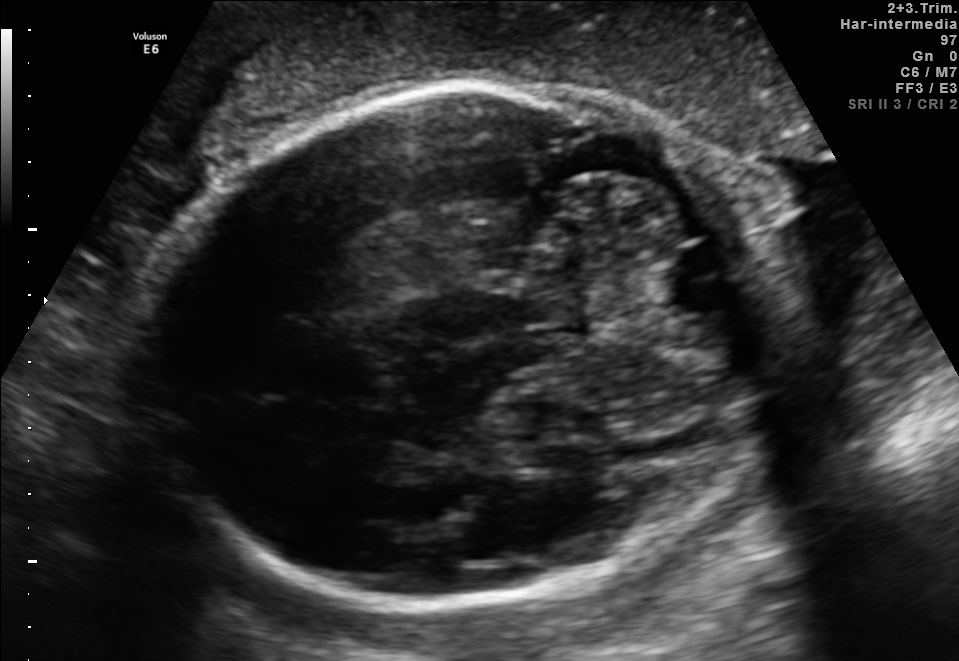
Fetal brain, trans-cerebellum plane. Give [x1,y1,x2,y2] bounding boxes for each visible structure among: fetal head, CSP, LV.

Head: [153,83,790,602]